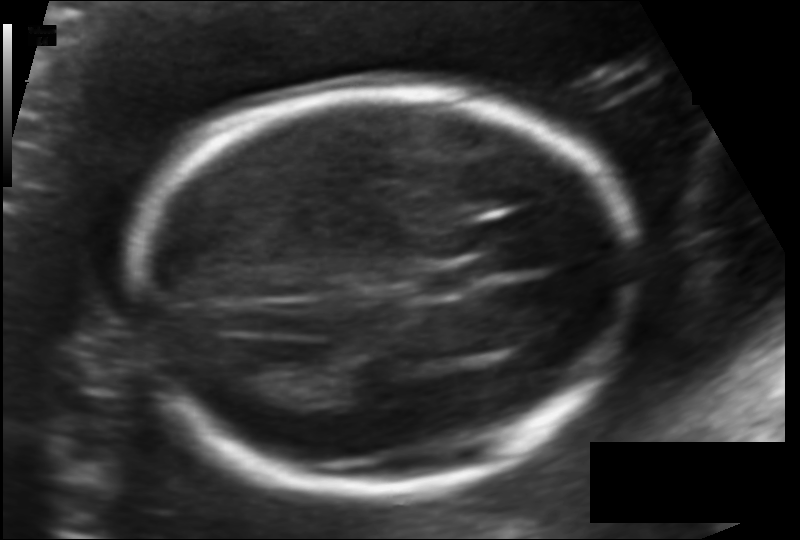
Estimate the fetal head circumference from this 2D ultrasound. Image width: 99.3 mm.

Head circumference: 182.1 mm.